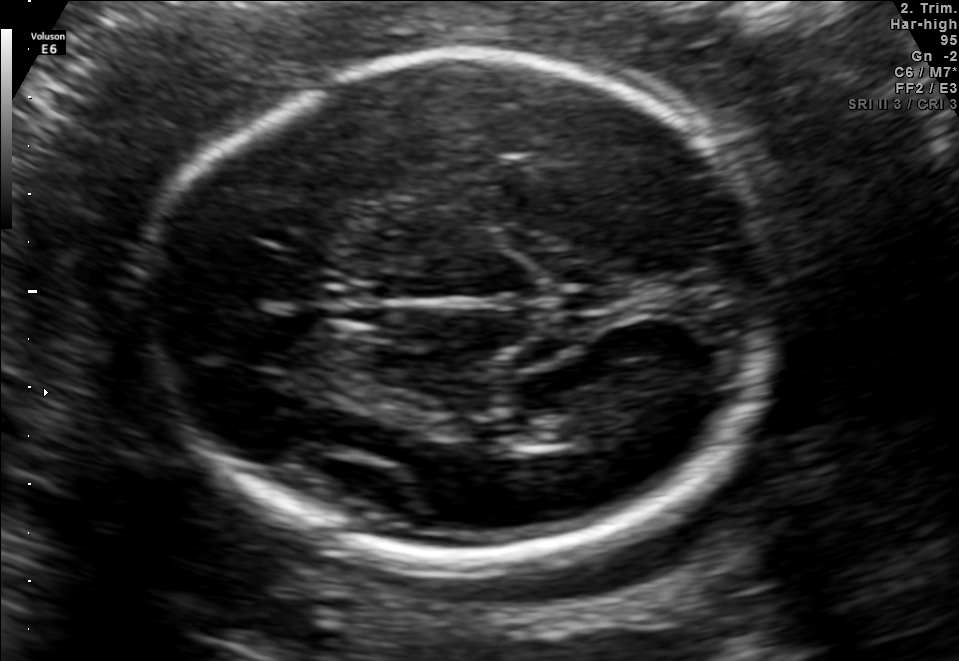
Fetal brain, trans-thalamic plane. Locate the lateral ventricle.

Lateral ventricle: [514,408,581,447]